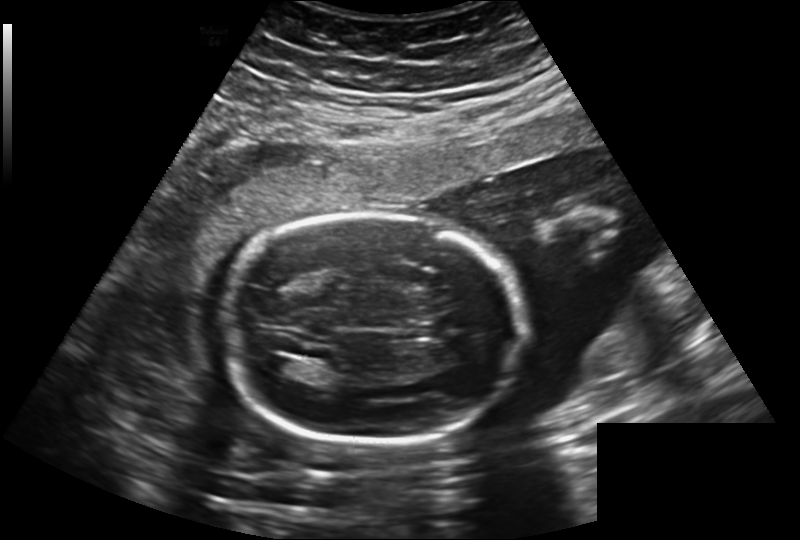
Fetal head ultrasound. Image width: 192.6 mm. Give [x1,y1,x2,y2] bounding boxes for each visible structure among: fetal head, CSP, LV.

Head: [225,214,523,447]
Lateral ventricle: [263,353,296,376]